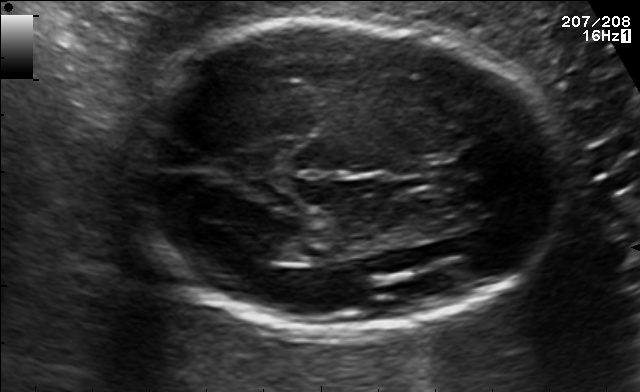
Classify this ultrasound image as one of these — fetal abdomen, fetal brain, fetal femur, fetal thorax, maternal cervix, or other. If it's fetal brain and one of the three standard brain planes (trans-thalamic, trans-cerebellum, trans-ventricular), name which.

Fetal brain (trans-thalamic plane)